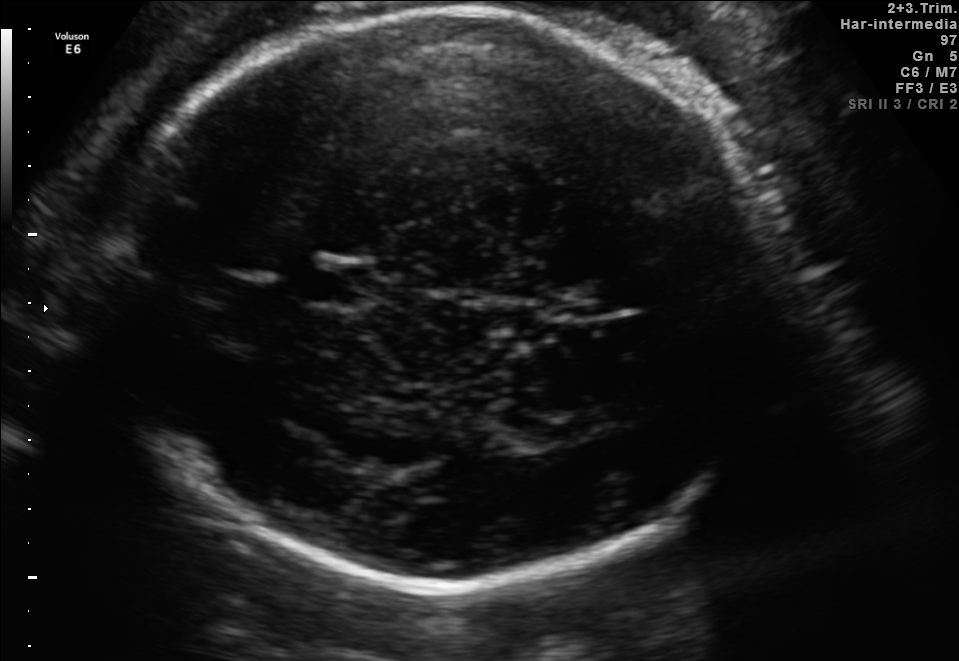
In this fetal brain, trans-thalamic plane, give the bounding box of the cavum septum pellucidum.

[299,264,360,304]